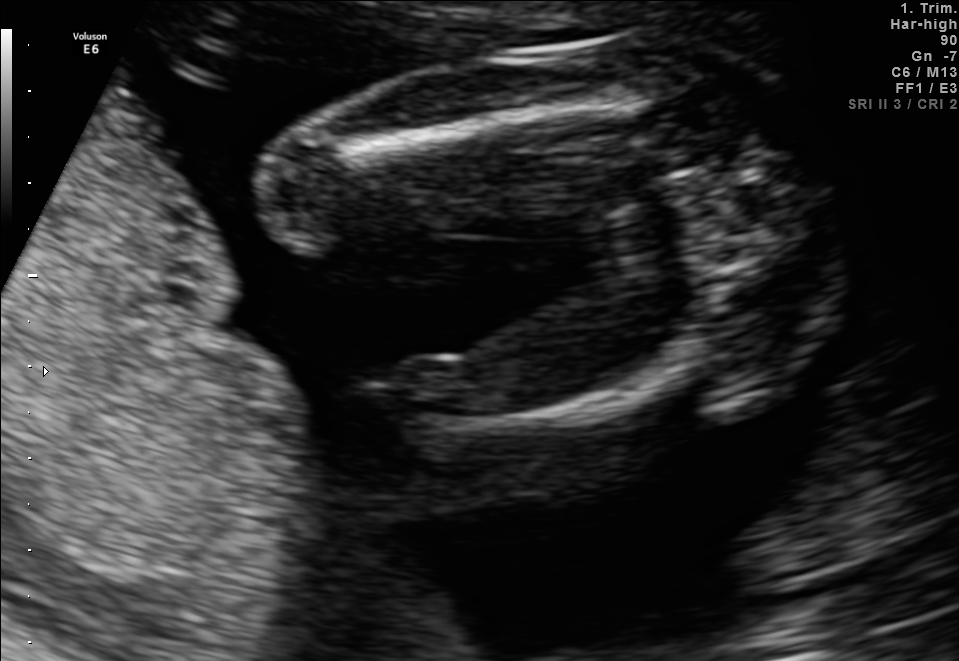
Which standard ultrasound plane is shown: fetal abdomen, fetal brain, fetal femur, fetal thorax, maternal cervix, or other? If it's fetal brain and one of the three standard brain planes (trans-thalamic, trans-cerebellum, trans-ventricular), name which.

Fetal femur